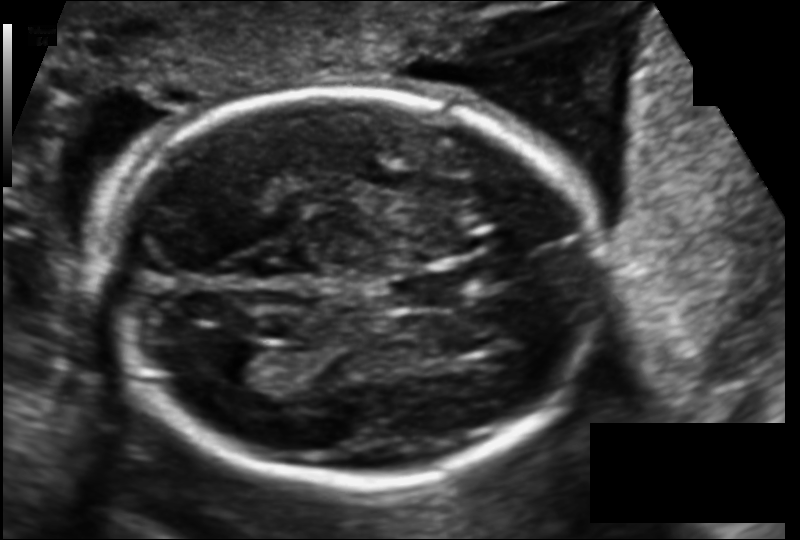
Fetal head ultrasound. Image width: 104.3 mm. Where is the fetal head?

Head bounding box: [108,87,604,485]